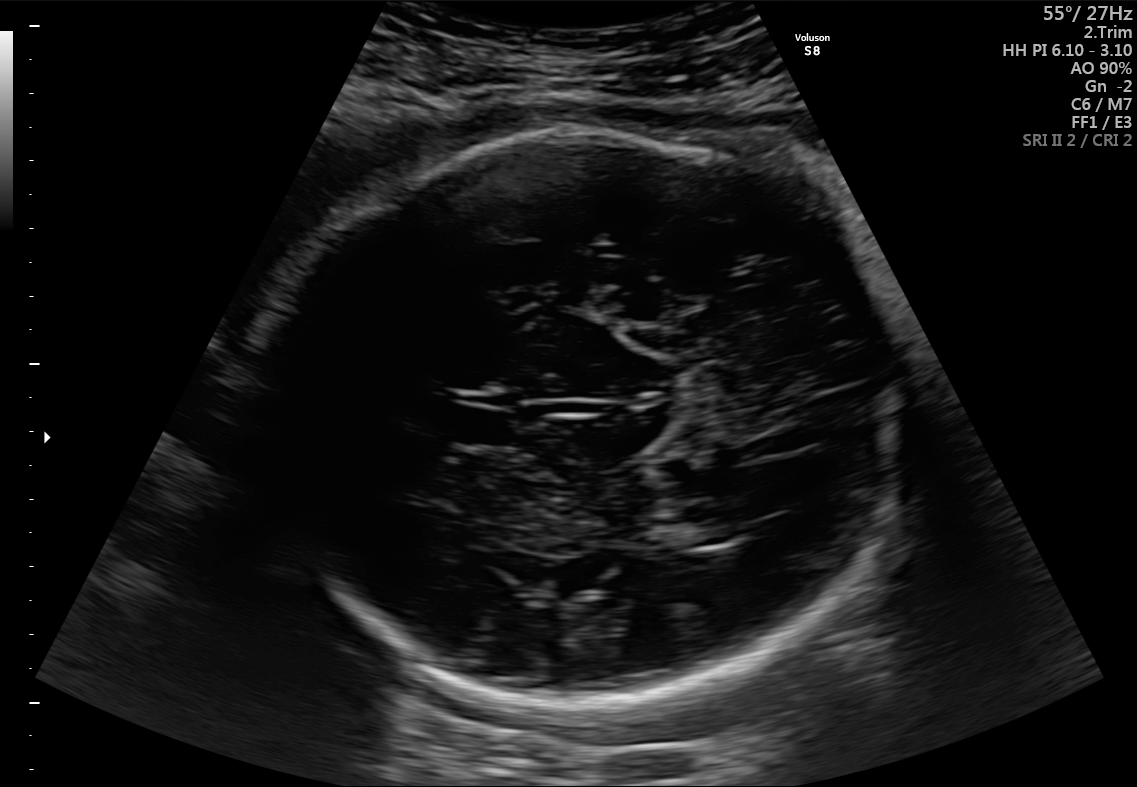
In this fetal brain, trans-thalamic plane, give the bounding box of the fetal head.

[255,135,911,712]